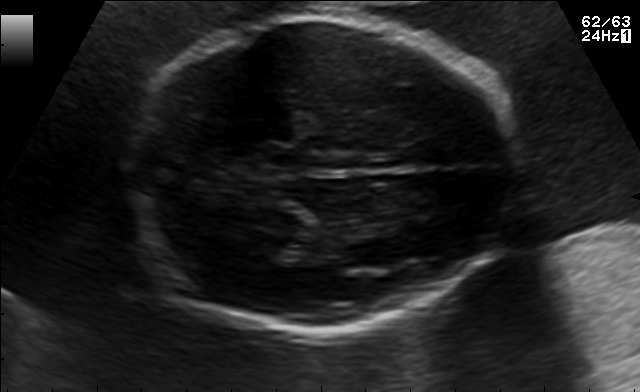
Identify the standard plane in this ultrasound image: fetal abdomen, fetal brain, fetal femur, fetal thorax, maternal cervix, or other. If it's fetal brain and one of the three standard brain planes (trans-thalamic, trans-cerebellum, trans-ventricular), name which.

Fetal brain (trans-thalamic plane)